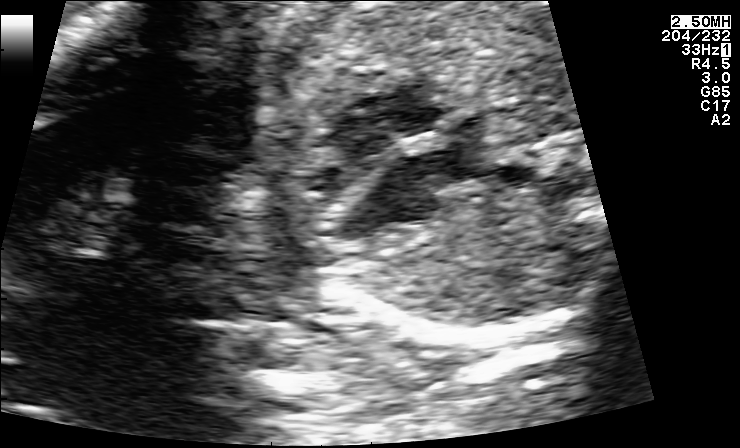
Identify the standard plane in this ultrasound image: fetal abdomen, fetal brain, fetal femur, fetal thorax, maternal cervix, or other. If it's fetal brain and one of the three standard brain planes (trans-thalamic, trans-cerebellum, trans-ventricular), name which.

Fetal thorax